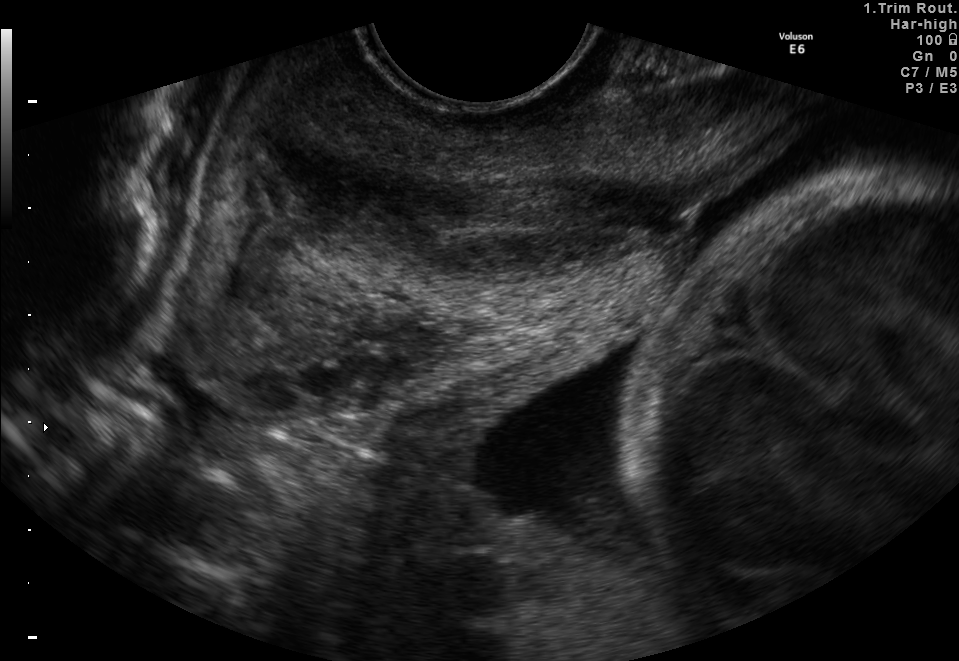
This is a 2D ultrasound frame. Does it show fetal abdomen, fetal brain, fetal femur, fetal thorax, maternal cervix, or other? If it's fetal brain and one of the three standard brain planes (trans-thalamic, trans-cerebellum, trans-ventricular), name which.

Maternal cervix